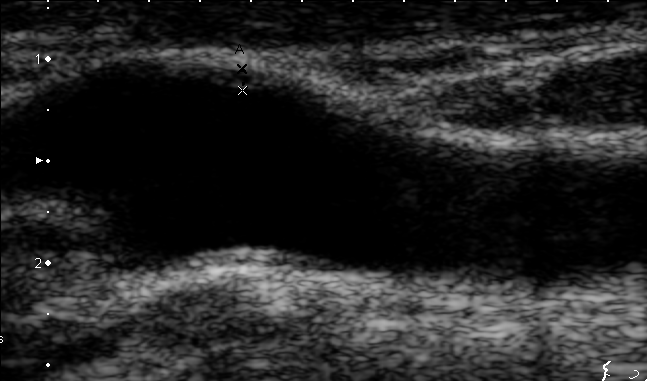
This is a 2D ultrasound frame. Does it show fetal abdomen, fetal brain, fetal femur, fetal thorax, maternal cervix, or other? If it's fetal brain and one of the three standard brain planes (trans-thalamic, trans-cerebellum, trans-ventricular), name which.

Other